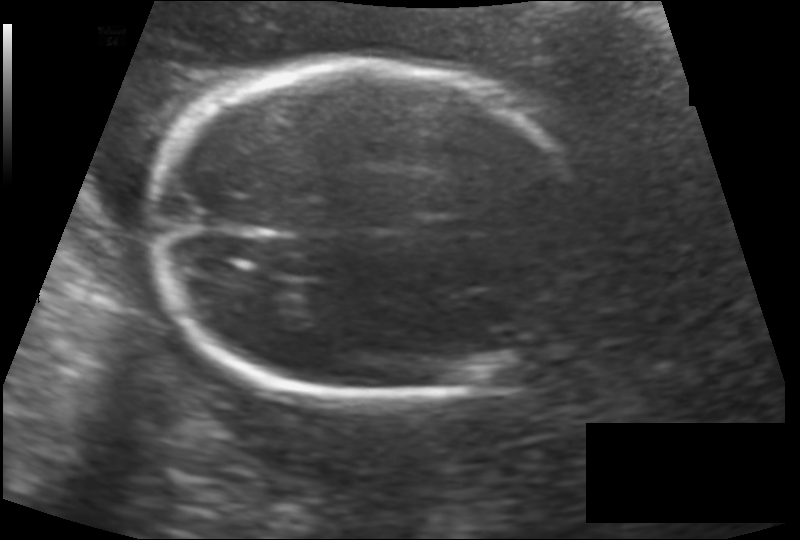
Fetal head ultrasound. Image width: 117.4 mm. Locate the fetal head.

Head: [150,63,586,400]